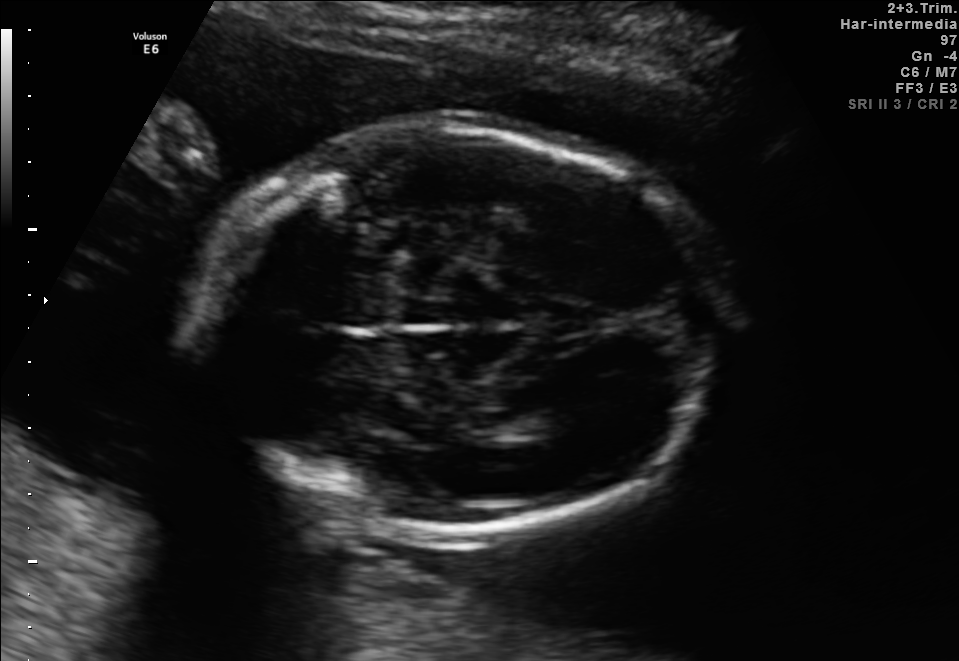
In this fetal brain, trans-thalamic plane, give bounding boxes for the head outline, cavum septum pellucidum (CSP), and lateral ventricle (LV), where visible.

Head: [190,128,719,533]
Lateral ventricle: [500,405,577,439]